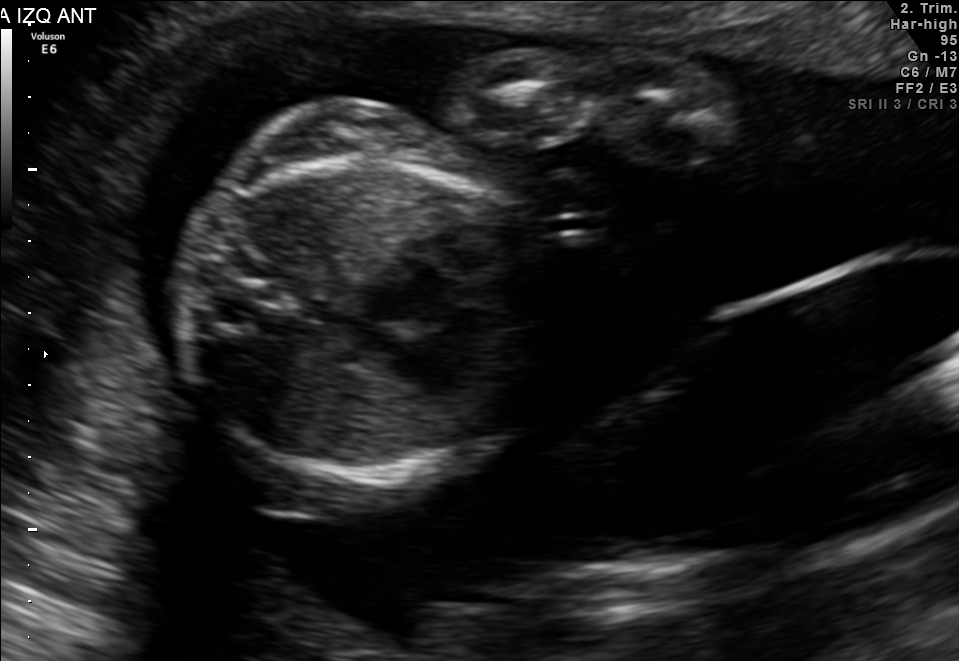
Which standard ultrasound plane is shown: fetal abdomen, fetal brain, fetal femur, fetal thorax, maternal cervix, or other? If it's fetal brain and one of the three standard brain planes (trans-thalamic, trans-cerebellum, trans-ventricular), name which.

Fetal thorax